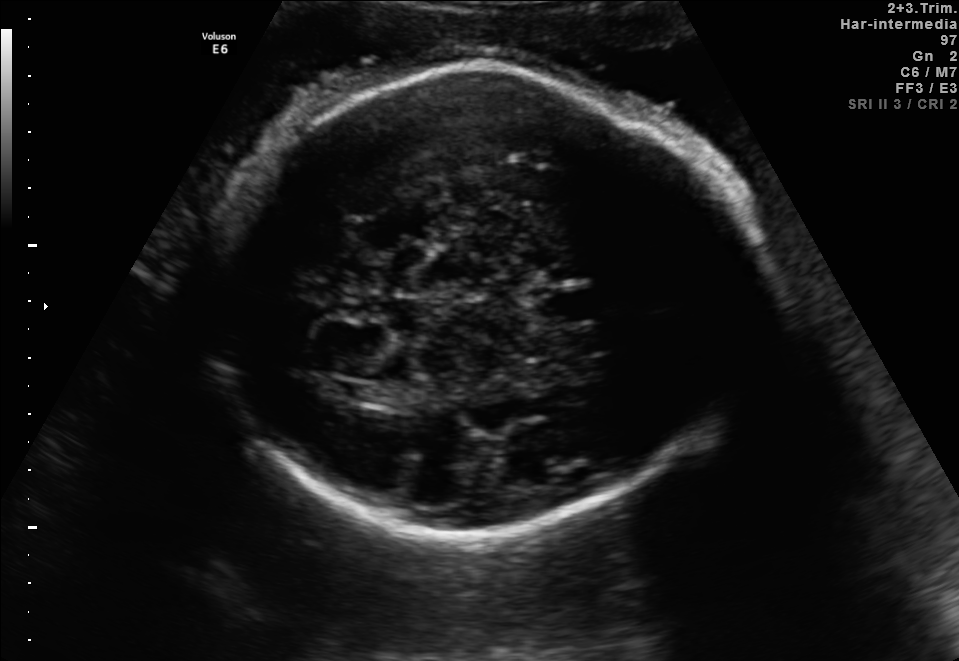
This is a 2D ultrasound frame. Does it show fetal abdomen, fetal brain, fetal femur, fetal thorax, maternal cervix, or other? If it's fetal brain and one of the three standard brain planes (trans-thalamic, trans-cerebellum, trans-ventricular), name which.

Fetal brain (trans-thalamic plane)